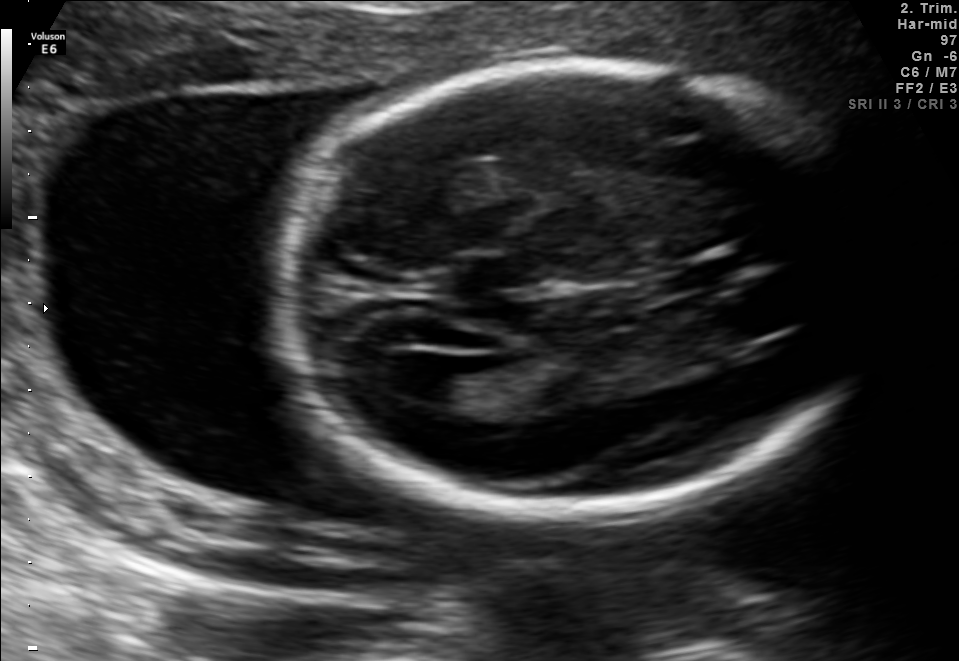
Which standard ultrasound plane is shown: fetal abdomen, fetal brain, fetal femur, fetal thorax, maternal cervix, or other? If it's fetal brain and one of the three standard brain planes (trans-thalamic, trans-cerebellum, trans-ventricular), name which.

Fetal brain (trans-ventricular plane)